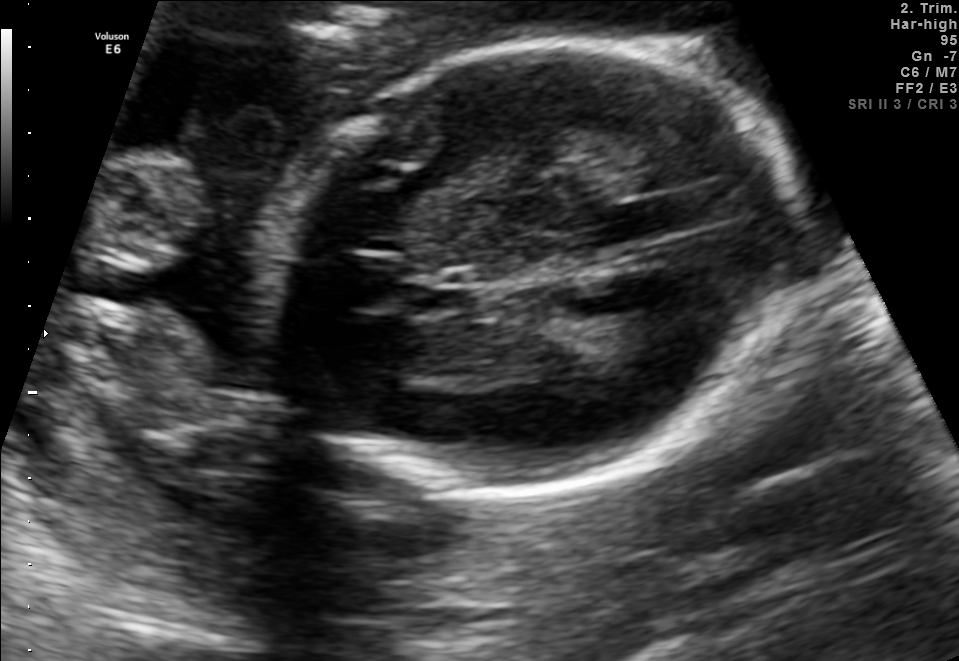
Fetal brain, trans-thalamic plane. Locate the fetal head.

Head: [266,41,801,498]